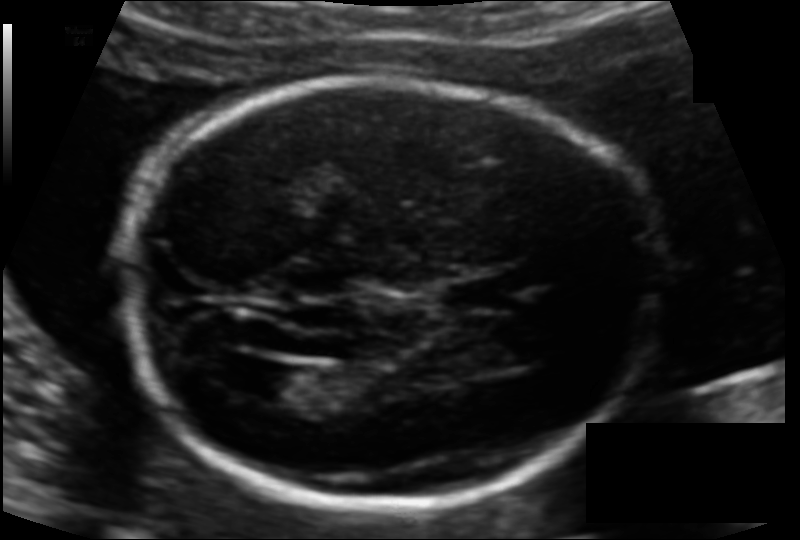
Fetal head ultrasound. Image width: 90.3 mm. Give [x1,y1,x2,y2] bounding boxes for each visible structure among: fetal head, CSP, LV.

Head: [121,80,662,506]
CSP: [435,278,505,313]
Lateral ventricle: [249,359,324,409]